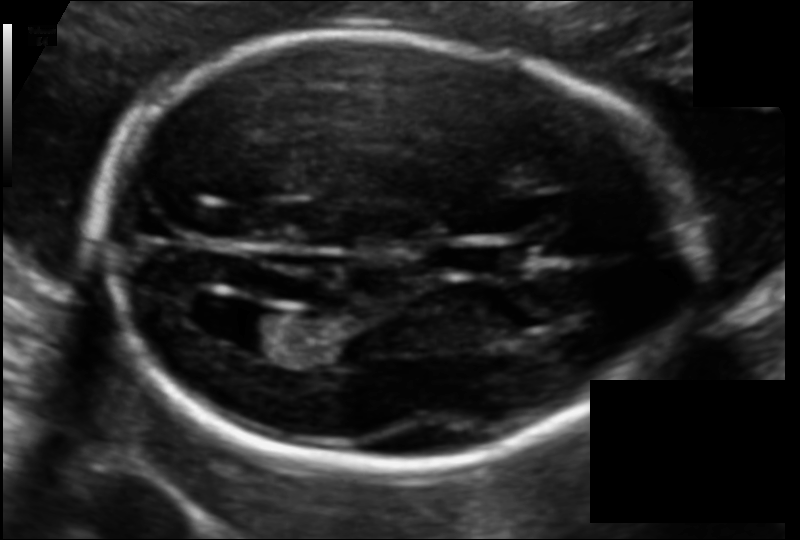
Estimate the fetal head circumference from this 2D ultrasound.

Head circumference: 179.1 mm (image width 86.6 mm).